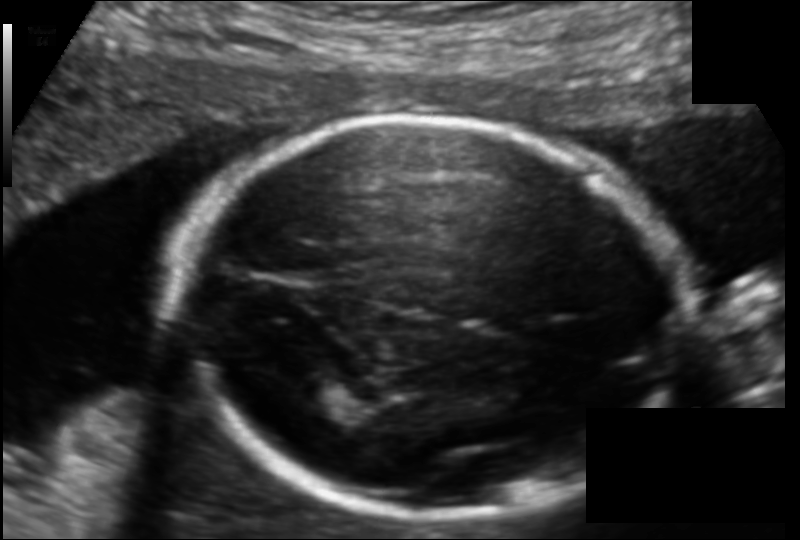
Fetal head ultrasound. Image width: 96.3 mm. Where is the fetal head?

Head bounding box: [176,119,686,517]